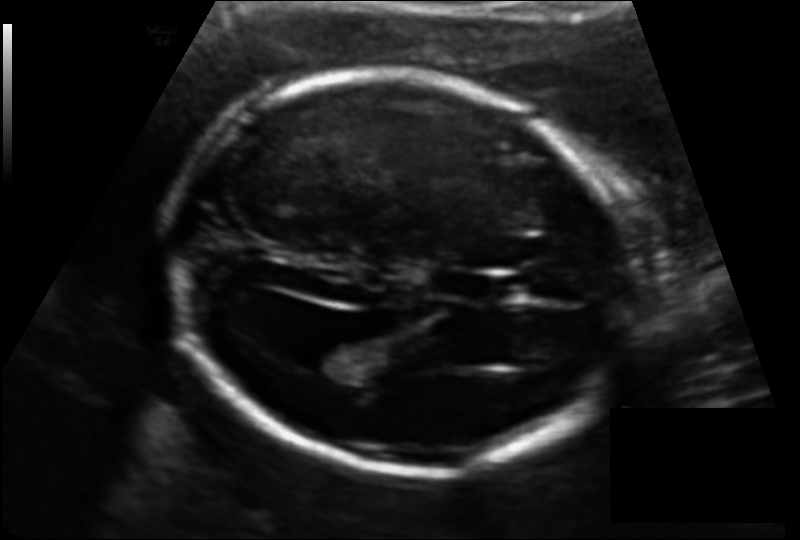
Fetal head ultrasound. Image width: 104.7 mm. Locate the lateral ventricle.

Lateral ventricle: [288,329,364,383]